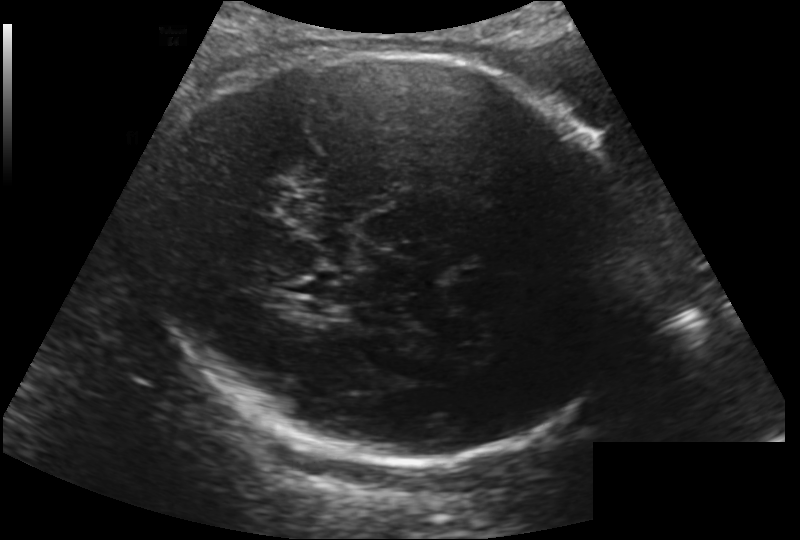
Fetal head ultrasound. Image width: 160.1 mm. Give [x1,y1,x2,y2] bounding boxes for each visible structure among: fetal head, CSP, LV.

Head: [152,51,638,464]